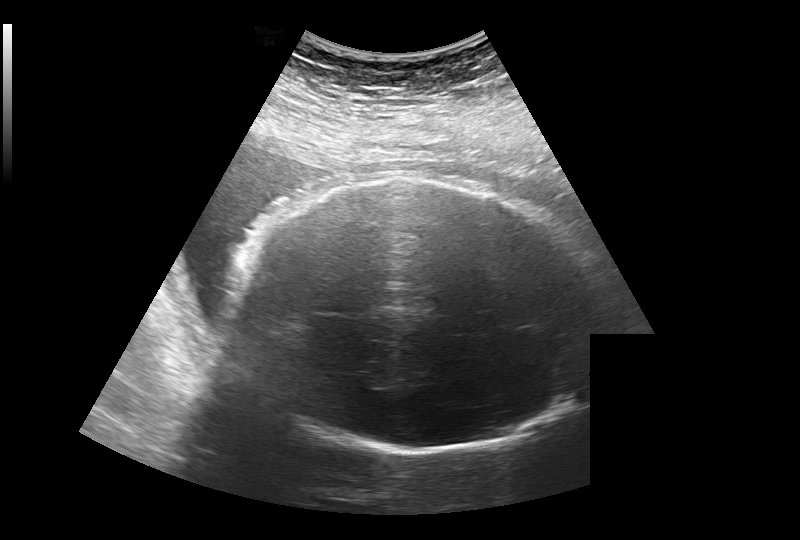
Fetal head ultrasound. Image width: 246.2 mm. Where is the fetal head?

Head bounding box: [225,179,606,453]